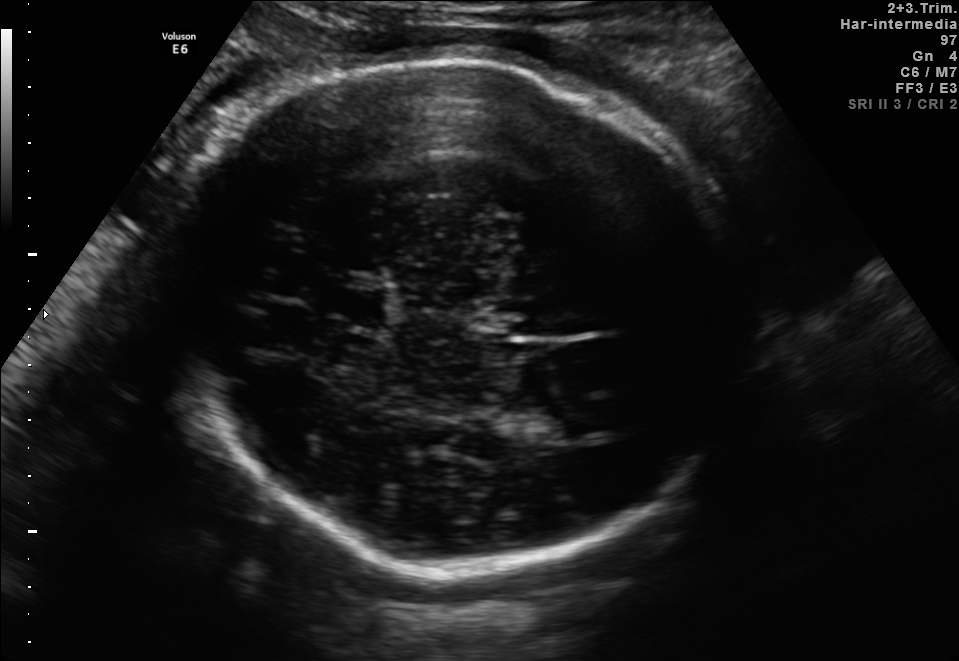
In this fetal brain, trans-thalamic plane, give the bounding box of the fetal head.

[157,56,734,563]